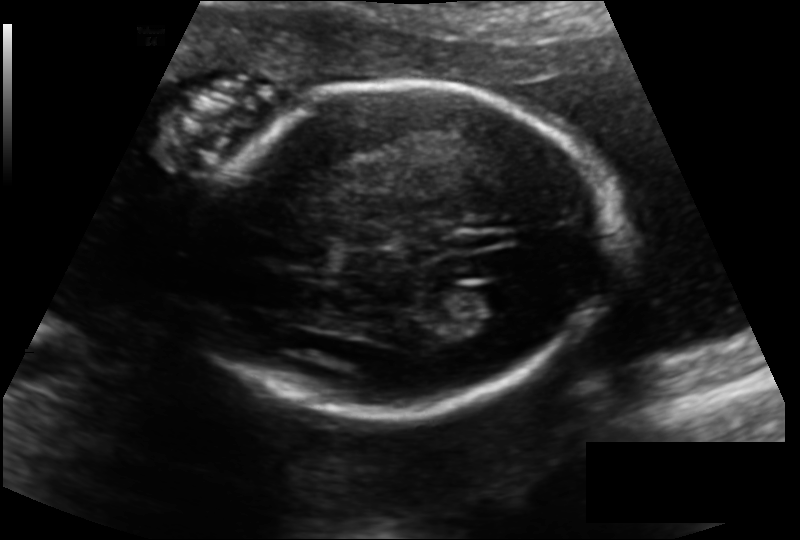
Fetal head ultrasound. Image width: 115.4 mm. Locate the fetal head and, if visible, the cavum septum pellucidum (CSP) and lateral ventricle (LV). Give bounding boxes as [x1,y1,x2,y2].

Head: [194,82,613,416]
Lateral ventricle: [454,279,522,323]